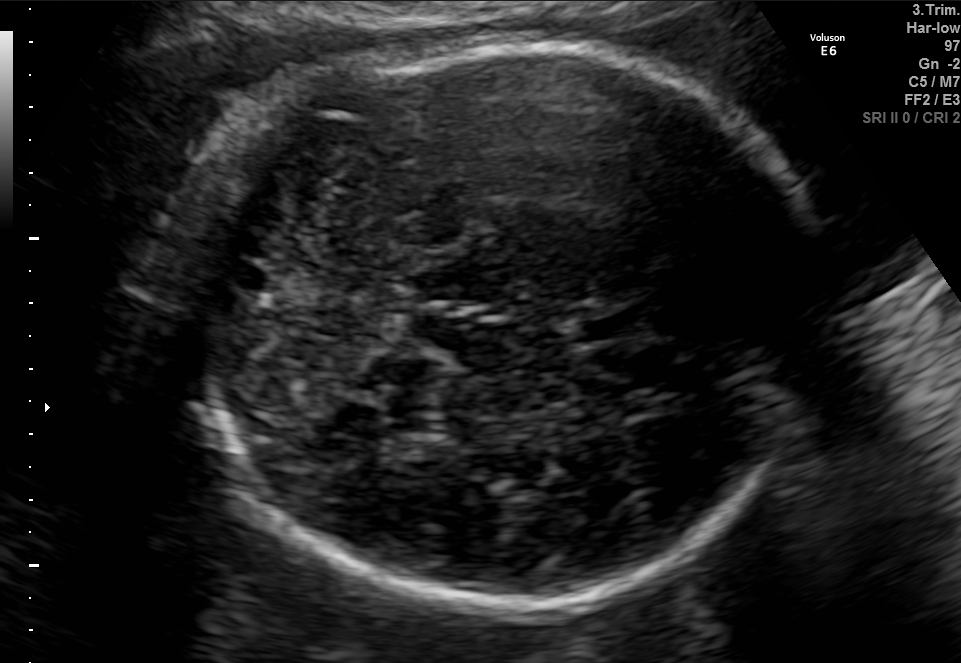
Fetal brain, trans-cerebellum plane. Where is the fetal head?

Head bounding box: [220,48,805,615]